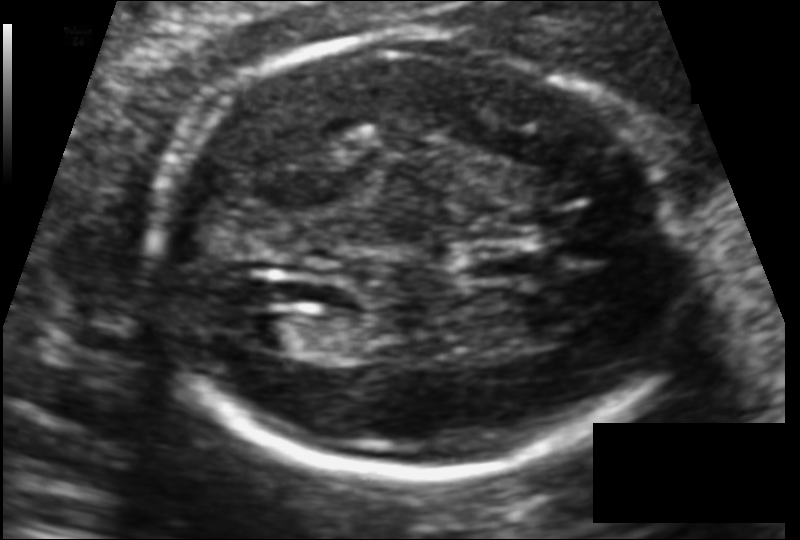
In this fetal head ultrasound, give bounding boxes for the head outline, cavum septum pellucidum (CSP), and lateral ventricle (LV), where visible. Image width: 88.1 mm.

Head: [146,33,689,477]
CSP: [461,250,530,285]
Lateral ventricle: [238,311,306,351]